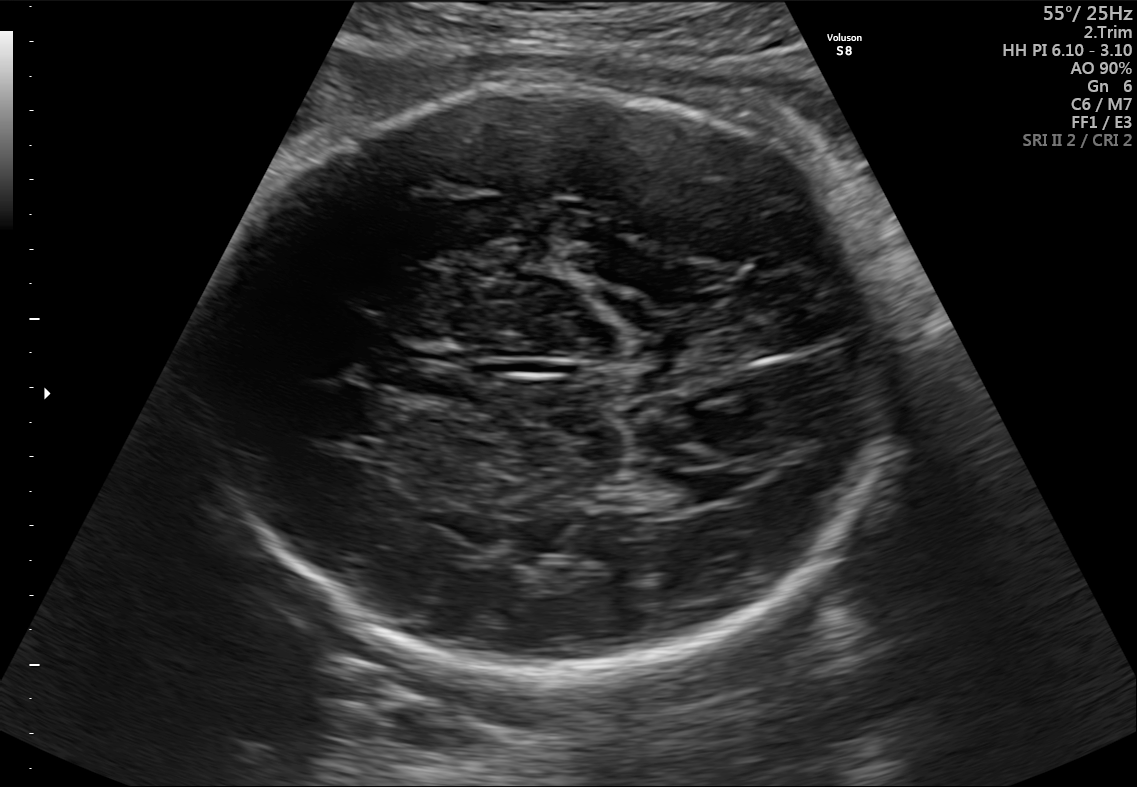
In this fetal brain, trans-thalamic plane, give the bounding box of the fetal head.

[189,85,892,686]